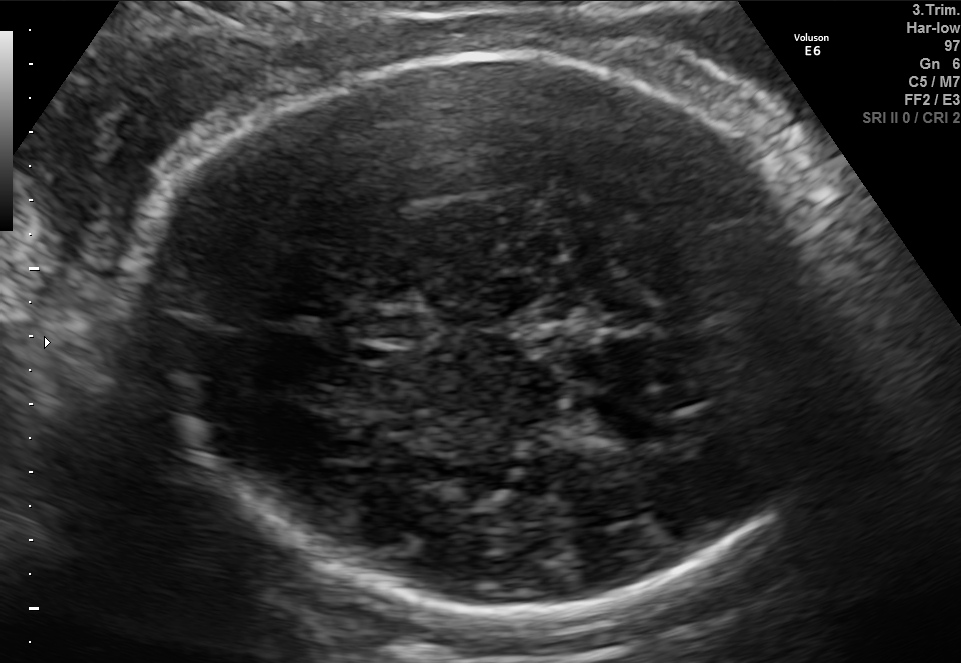
Fetal brain, trans-thalamic plane. Locate the cavum septum pellucidum.

CSP: [355,308,420,344]